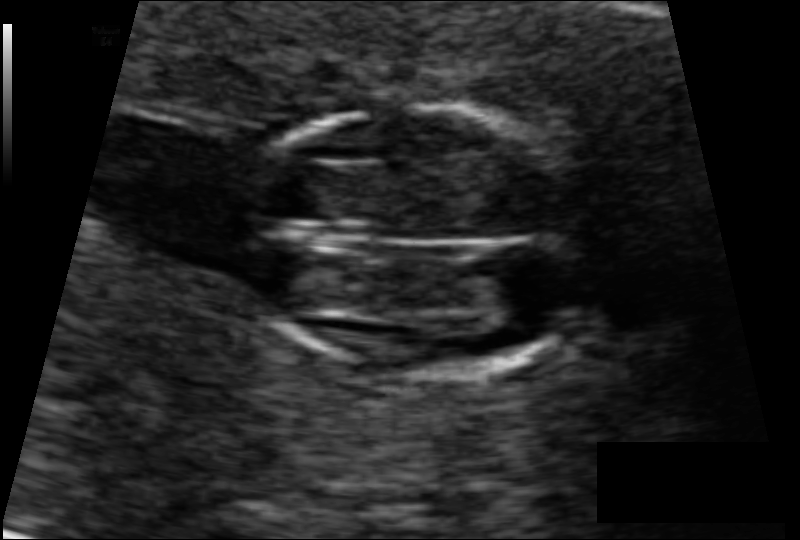
In this fetal head ultrasound, give bounding boxes for the head outline, cavum septum pellucidum (CSP), and lateral ventricle (LV), where visible. Image width: 60.3 mm.

Head: [239,108,582,375]